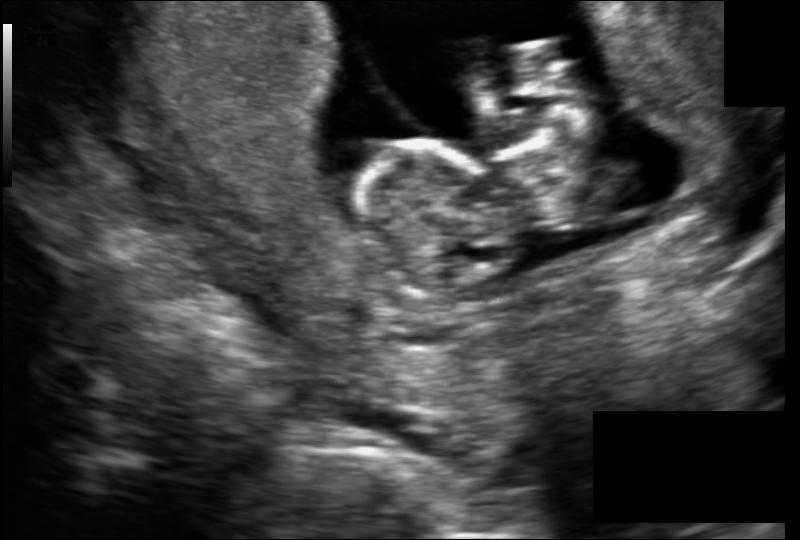
Fetal head ultrasound. Image width: 97.2 mm. Locate the fetal head and, if visible, the cavum septum pellucidum (CSP) and lateral ventricle (LV). Give bounding boxes as [x1,y1,x2,y2].

Head: [355,139,510,297]